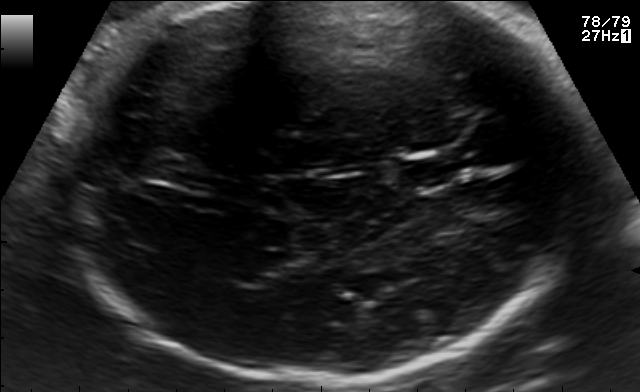
Fetal brain, trans-thalamic plane. Where is the cavum septum pellucidum?

CSP bounding box: [398,153,456,193]